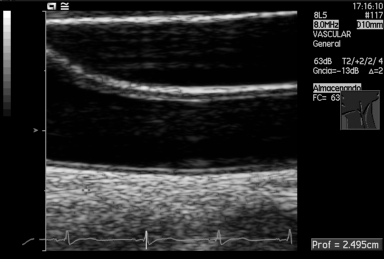
Which standard ultrasound plane is shown: fetal abdomen, fetal brain, fetal femur, fetal thorax, maternal cervix, or other? If it's fetal brain and one of the three standard brain planes (trans-thalamic, trans-cerebellum, trans-ventricular), name which.

Other